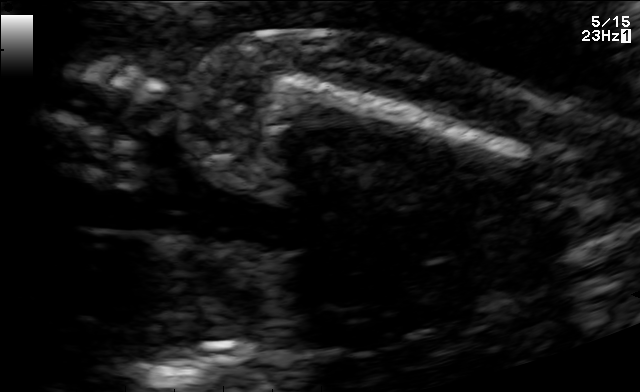
Identify the standard plane in this ultrasound image: fetal abdomen, fetal brain, fetal femur, fetal thorax, maternal cervix, or other. If it's fetal brain and one of the three standard brain planes (trans-thalamic, trans-cerebellum, trans-ventricular), name which.

Fetal femur